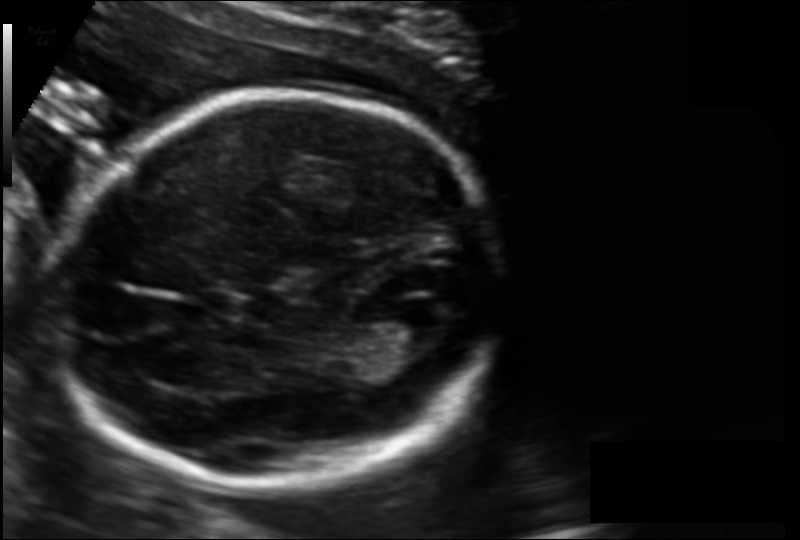
Measure the fetal head circumference shown in this ultrasound image. Image width: 102.4 mm.

Head circumference: 173.8 mm.